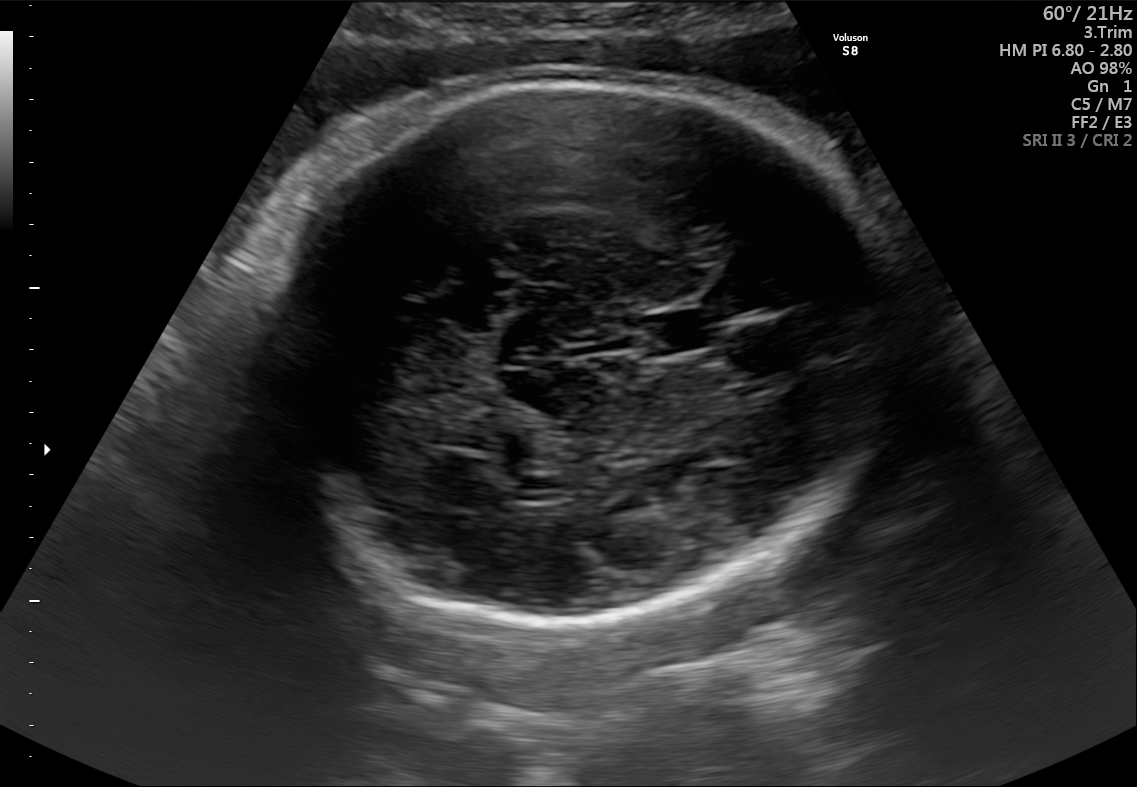
Fetal brain, trans-thalamic plane. Where is the fetal head?

Head bounding box: [263,75,916,614]